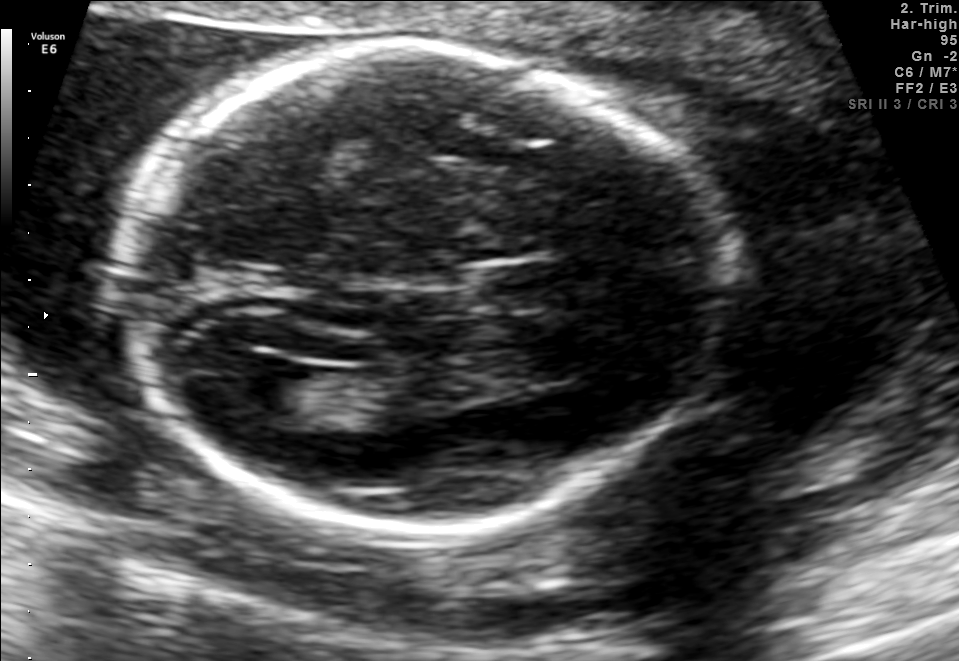
Classify this ultrasound image as one of these — fetal abdomen, fetal brain, fetal femur, fetal thorax, maternal cervix, or other. If it's fetal brain and one of the three standard brain planes (trans-thalamic, trans-cerebellum, trans-ventricular), name which.

Fetal brain (trans-ventricular plane)